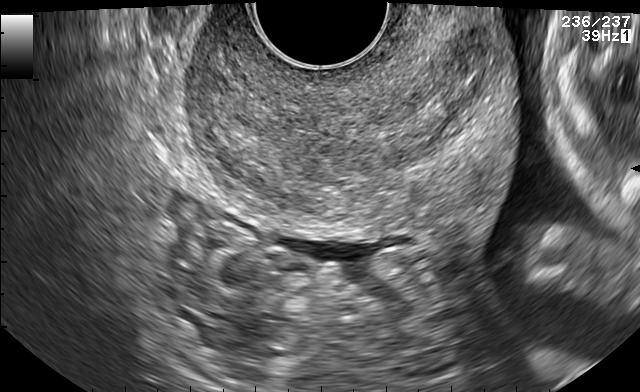
This is a 2D ultrasound frame. Does it show fetal abdomen, fetal brain, fetal femur, fetal thorax, maternal cervix, or other? If it's fetal brain and one of the three standard brain planes (trans-thalamic, trans-cerebellum, trans-ventricular), name which.

Maternal cervix